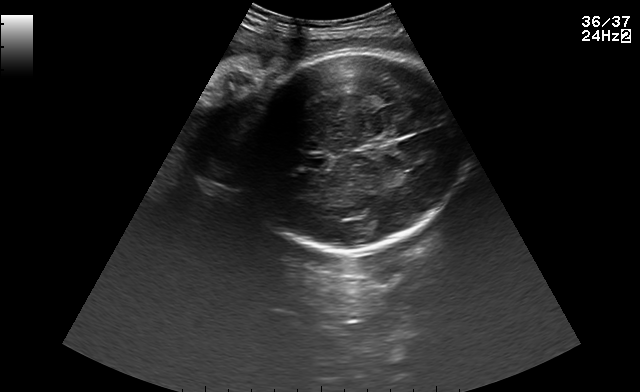
Fetal brain, trans-thalamic plane. Where is the cavum septum pellucidum?

CSP bounding box: [306,155,328,168]